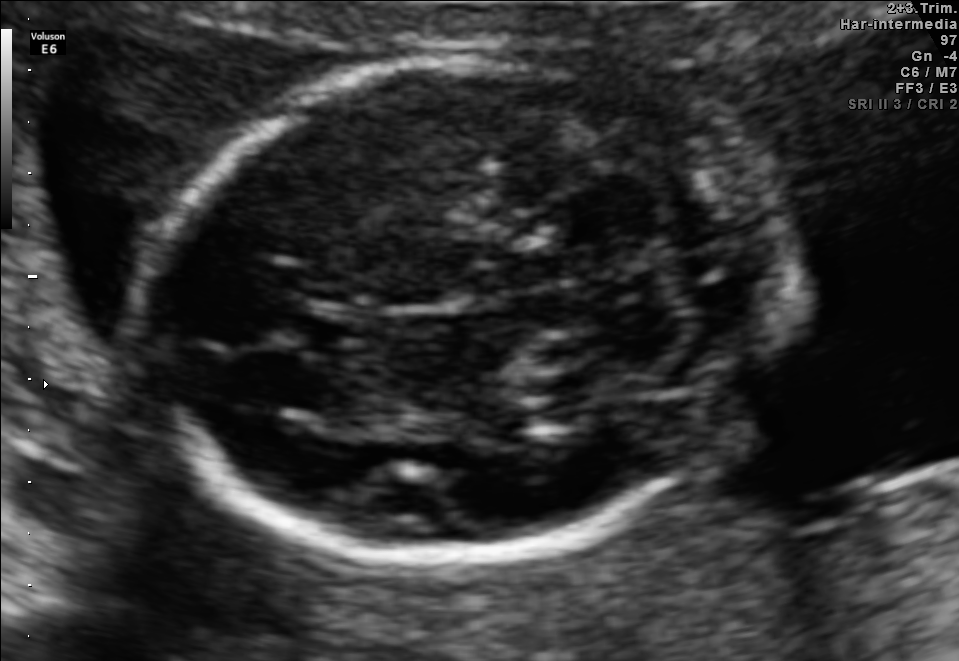
Fetal brain, trans-cerebellum plane. Give [x1,y1,x2,y2] bounding boxes for each visible structure among: fetal head, CSP, LV.

Head: [160,55,739,572]
CSP: [284,304,374,365]